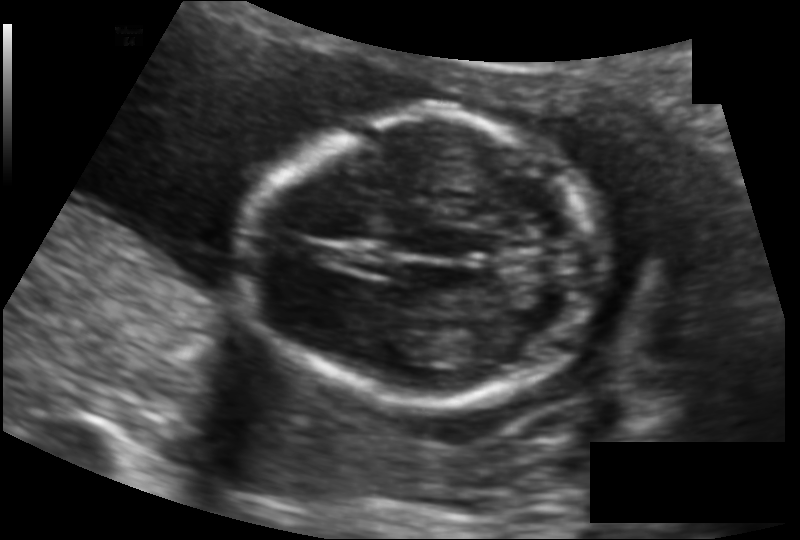
What is the fetal head circumference? Image width is 97.8 mm.

129.3 mm